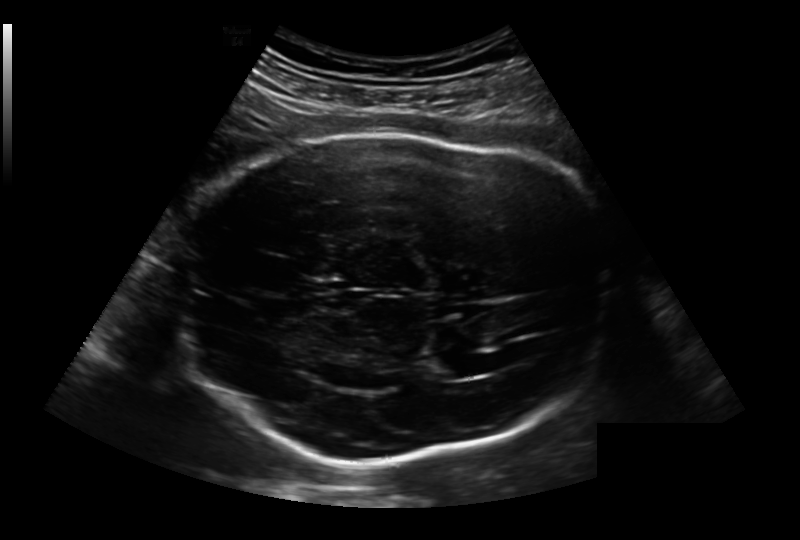
What is the fetal head circumference? Image width is 188.6 mm.

291.9 mm